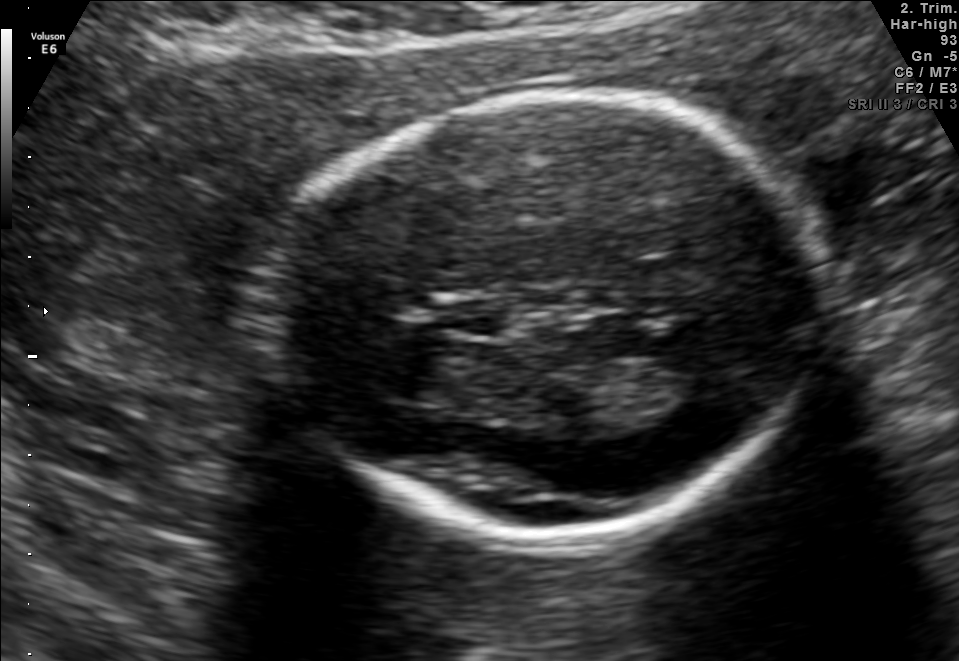
Fetal brain, trans-thalamic plane. Locate the cavum septum pellucidum.

CSP: [444,299,514,336]